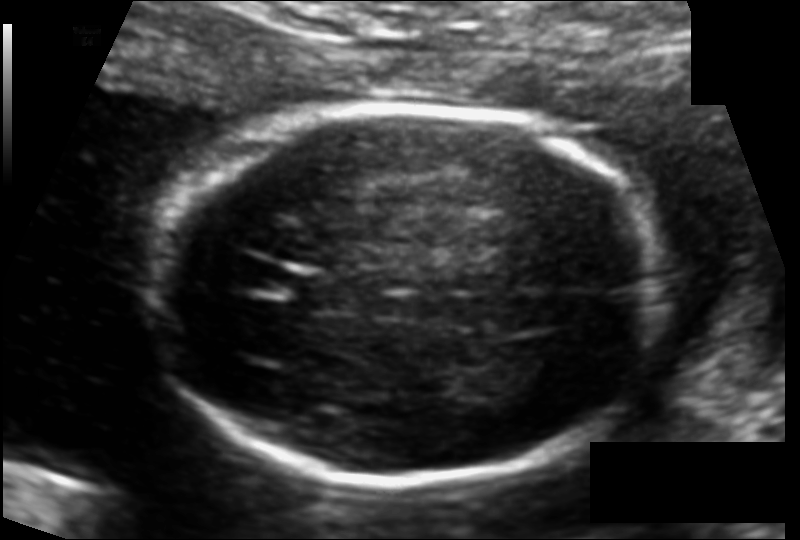
Fetal head ultrasound. Image width: 92.3 mm. Locate the fetal head and, if visible, the cavum septum pellucidum (CSP) and lateral ventricle (LV). Give bounding boxes as [x1,y1,x2,y2].

Head: [157,109,658,483]